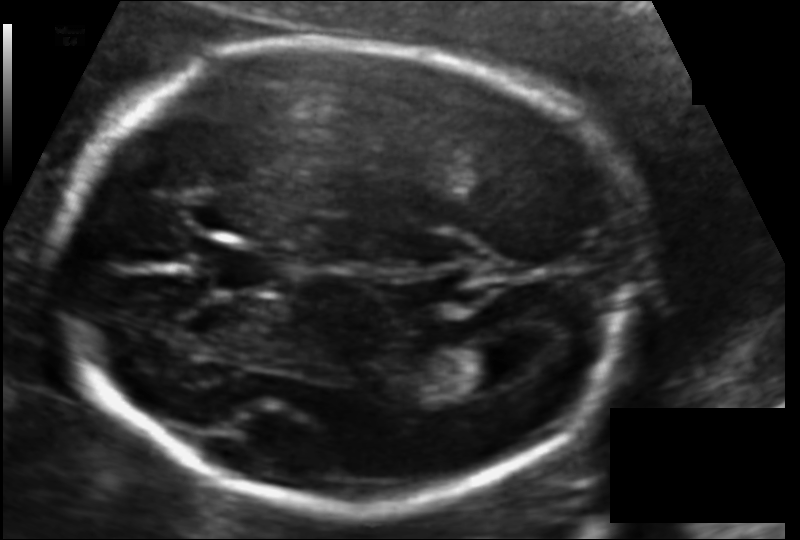
Estimate the fetal head circumference from this 2D ultrasound. Image width: 92.7 mm.

Head circumference: 197.9 mm.